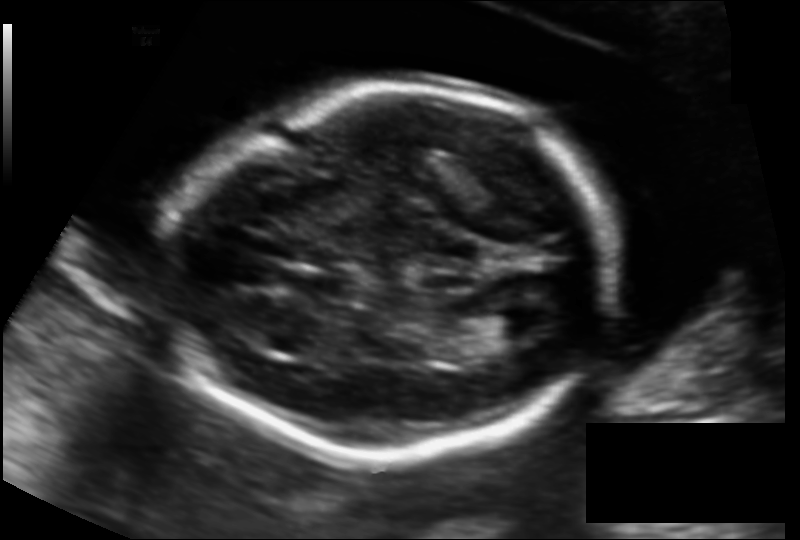
Estimate the fetal head circumference from this 2D ultrasound. Image width: 105.0 mm.

Head circumference: 174.3 mm.